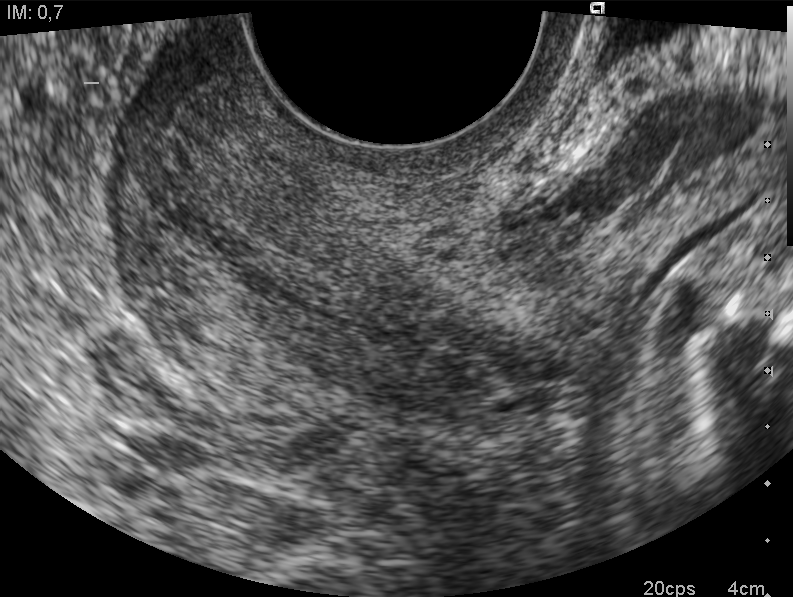
This is a 2D ultrasound frame. Does it show fetal abdomen, fetal brain, fetal femur, fetal thorax, maternal cervix, or other? If it's fetal brain and one of the three standard brain planes (trans-thalamic, trans-cerebellum, trans-ventricular), name which.

Maternal cervix